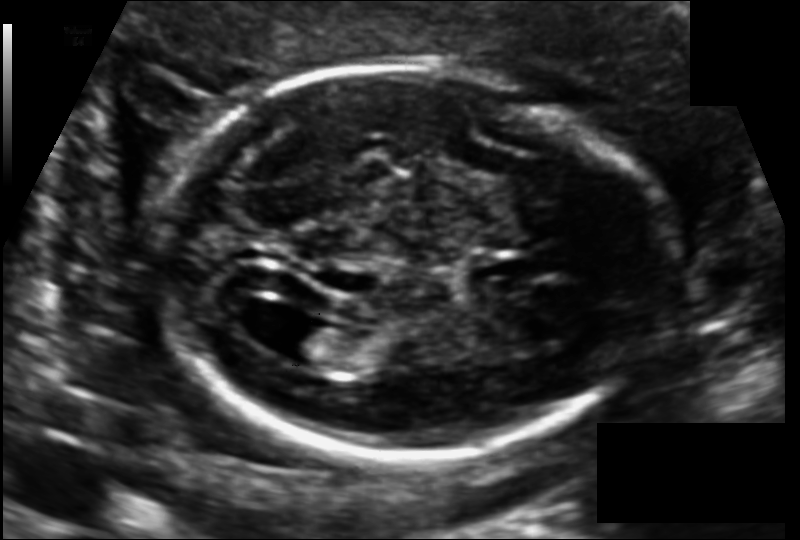
Fetal head ultrasound. Image width: 94.6 mm. Locate the fetal head.

Head: [157,65,668,455]